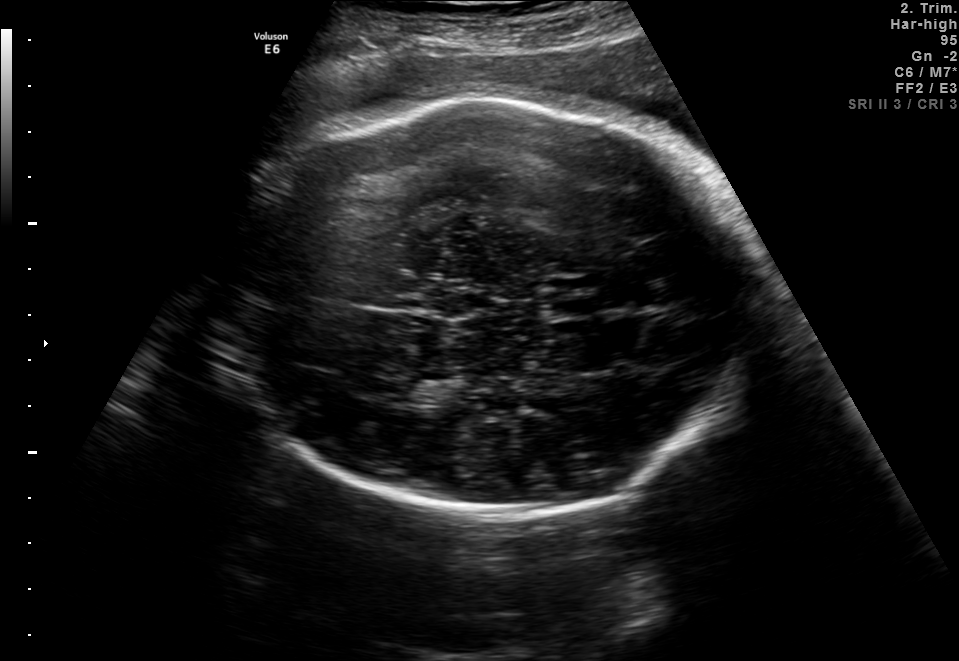
Fetal brain, trans-thalamic plane. Where is the fetal head?

Head bounding box: [214,99,757,514]